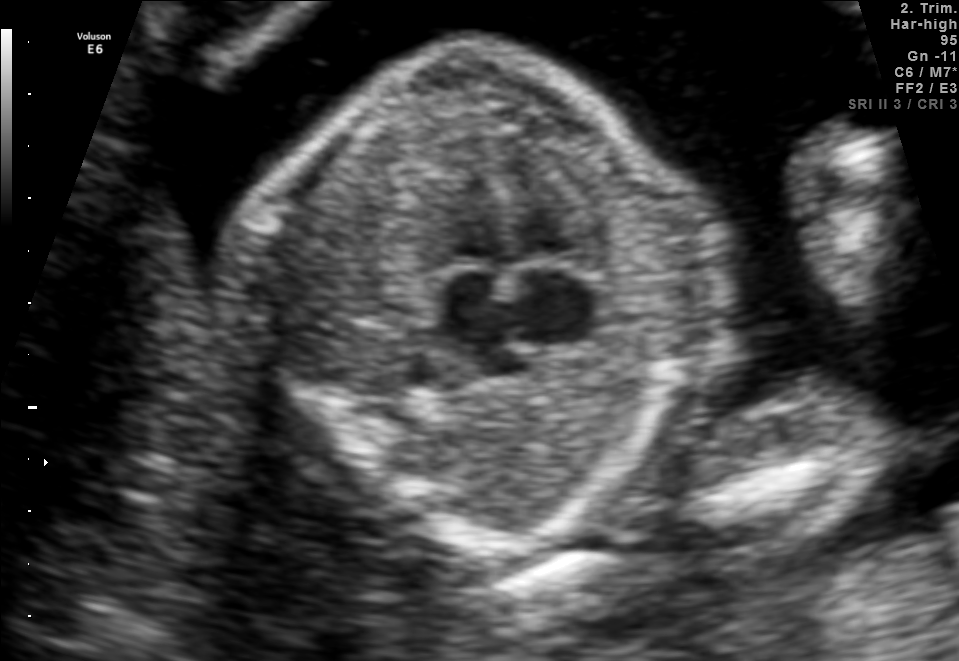
Identify the standard plane in this ultrasound image: fetal abdomen, fetal brain, fetal femur, fetal thorax, maternal cervix, or other. If it's fetal brain and one of the three standard brain planes (trans-thalamic, trans-cerebellum, trans-ventricular), name which.

Fetal thorax